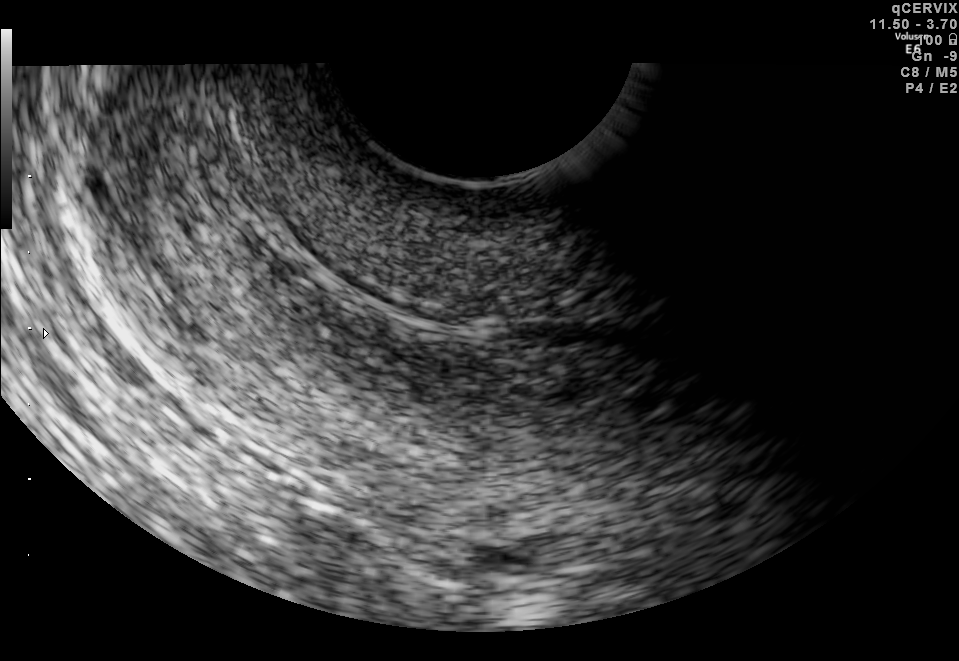
This is a 2D ultrasound frame. Does it show fetal abdomen, fetal brain, fetal femur, fetal thorax, maternal cervix, or other? If it's fetal brain and one of the three standard brain planes (trans-thalamic, trans-cerebellum, trans-ventricular), name which.

Maternal cervix